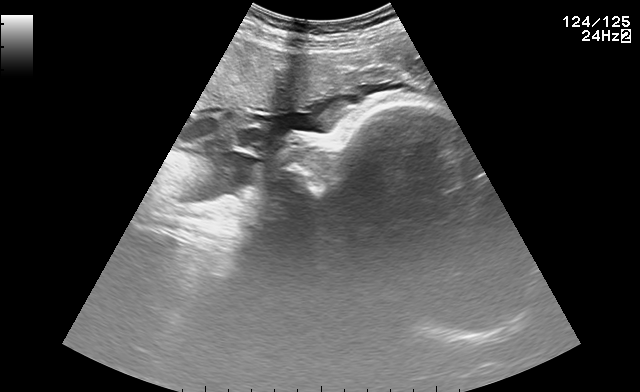
Classify this ultrasound image as one of these — fetal abdomen, fetal brain, fetal femur, fetal thorax, maternal cervix, or other. If it's fetal brain and one of the three standard brain planes (trans-thalamic, trans-cerebellum, trans-ventricular), name which.

Other